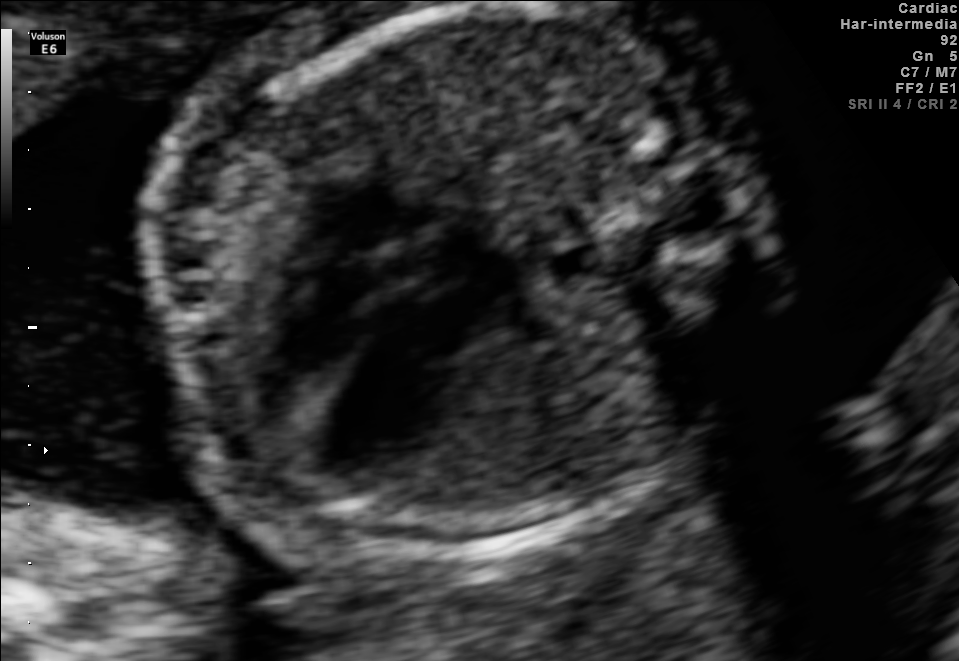
Classify this ultrasound image as one of these — fetal abdomen, fetal brain, fetal femur, fetal thorax, maternal cervix, or other. If it's fetal brain and one of the three standard brain planes (trans-thalamic, trans-cerebellum, trans-ventricular), name which.

Fetal thorax